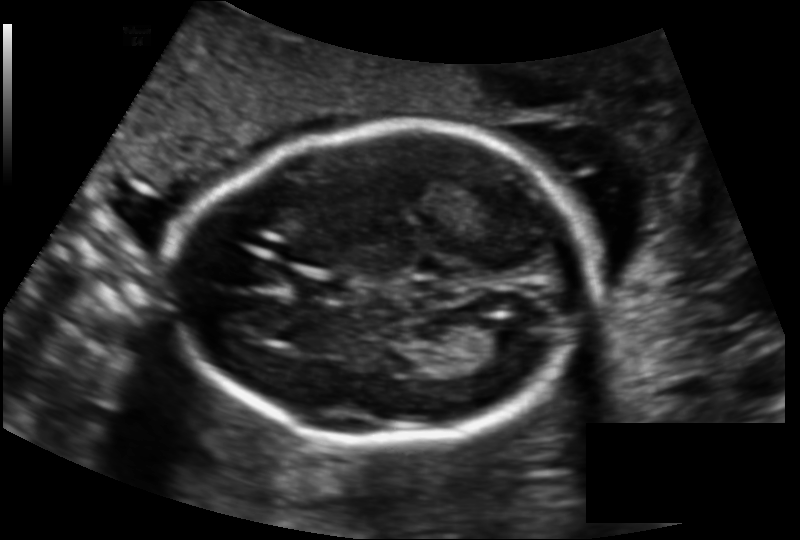
Measure the fetal head circumference shown in this ultrasound image. Image width: 109.7 mm.

Head circumference: 165.7 mm.